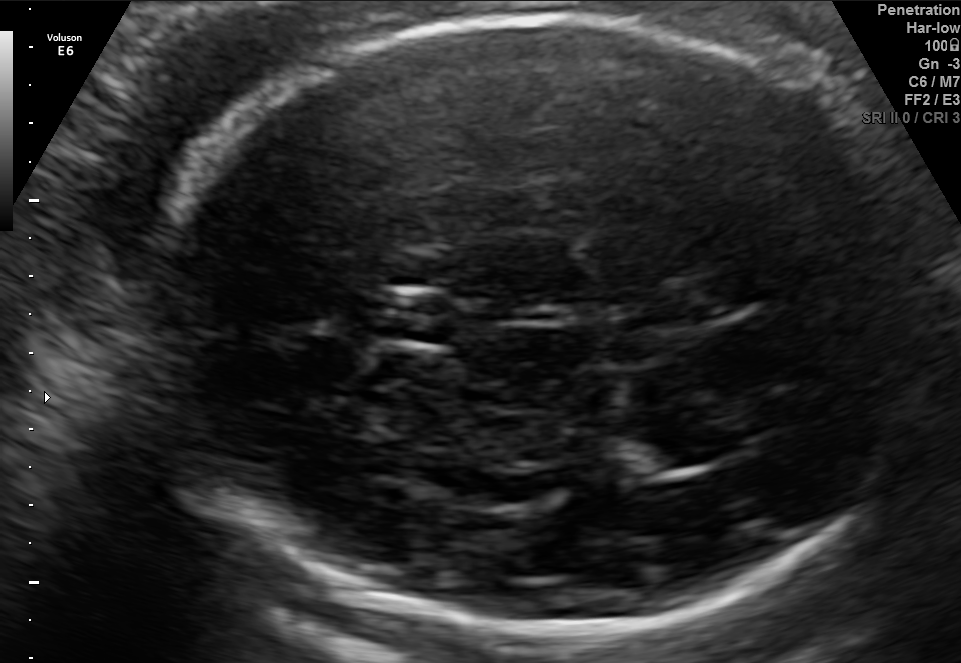
Fetal brain, trans-thalamic plane. Where is the cavum septum pellucidum?

CSP bounding box: [369,289,461,346]